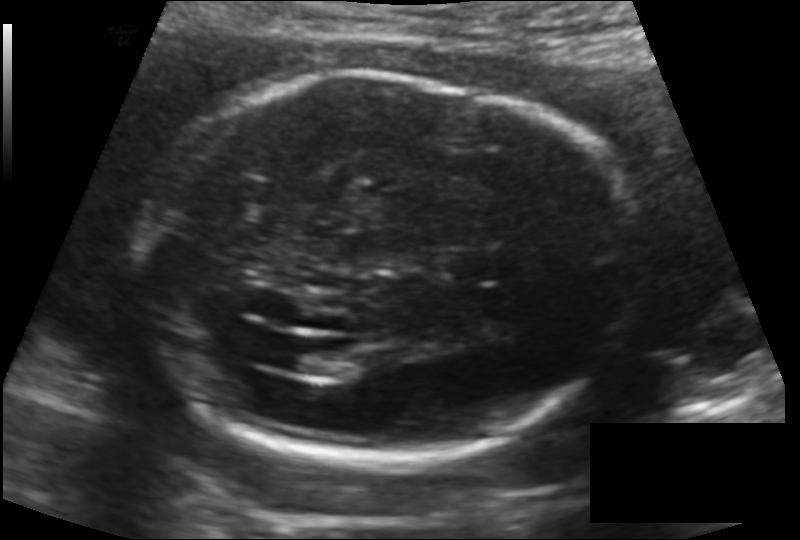
In this fetal head ultrasound, give bounding boxes for the head outline, cavum septum pellucidum (CSP), and lateral ventricle (LV), where visible. Image width: 117.5 mm.

Head: [143,76,627,462]
CSP: [441,248,503,282]
Lateral ventricle: [288,340,351,378]